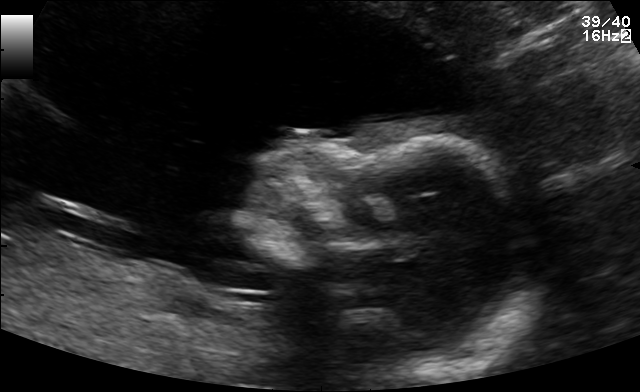
Classify this ultrasound image as one of these — fetal abdomen, fetal brain, fetal femur, fetal thorax, maternal cervix, or other. If it's fetal brain and one of the three standard brain planes (trans-thalamic, trans-cerebellum, trans-ventricular), name which.

Other